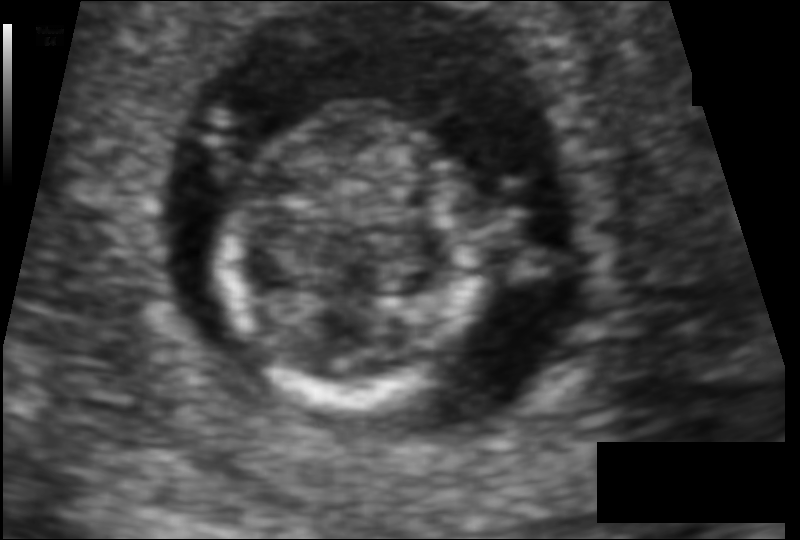
Estimate the fetal head circumference from this 2D ultrasound.

Head circumference: 72.9 mm (image width 63.9 mm).